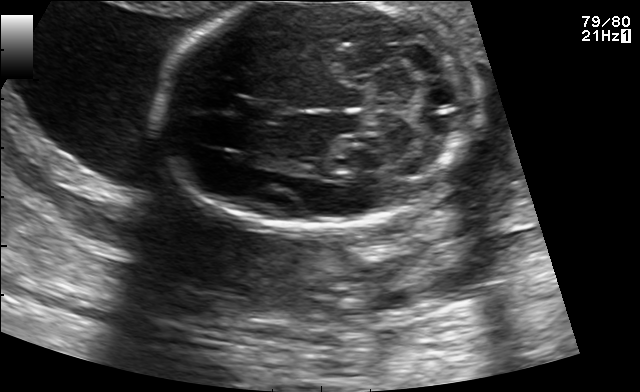
In this fetal brain, trans-cerebellum plane, give the bounding box of the cavum septum pellucidum.

[236,97,287,125]